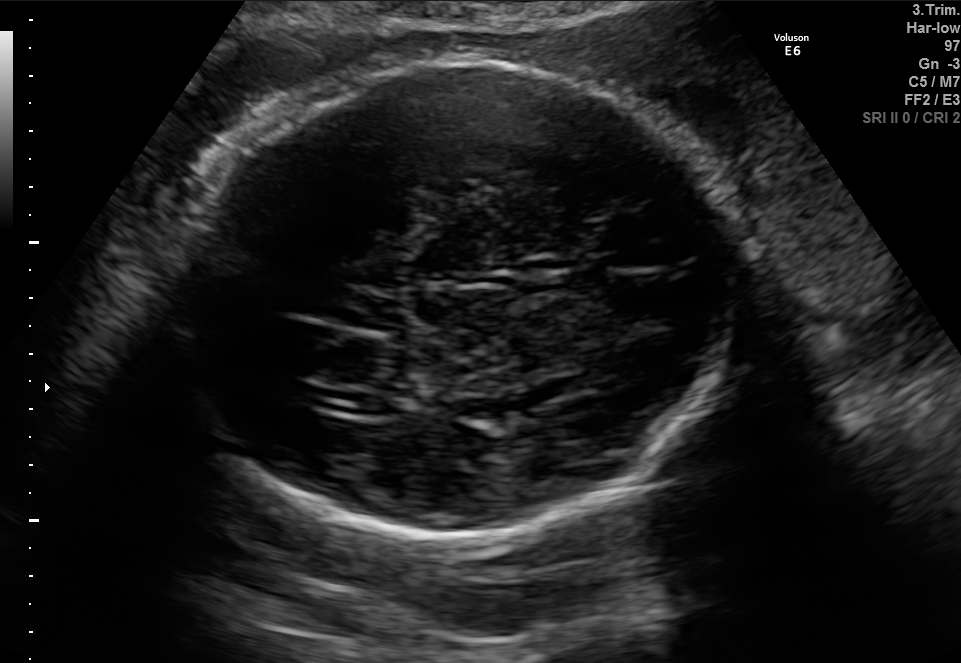
Fetal brain, trans-ventricular plane. Give [x1,y1,x2,y2] bounding boxes for each visible structure among: fetal head, CSP, LV.

Head: [153,55,756,544]
CSP: [563,263,615,298]
Lateral ventricle: [347,392,392,419]